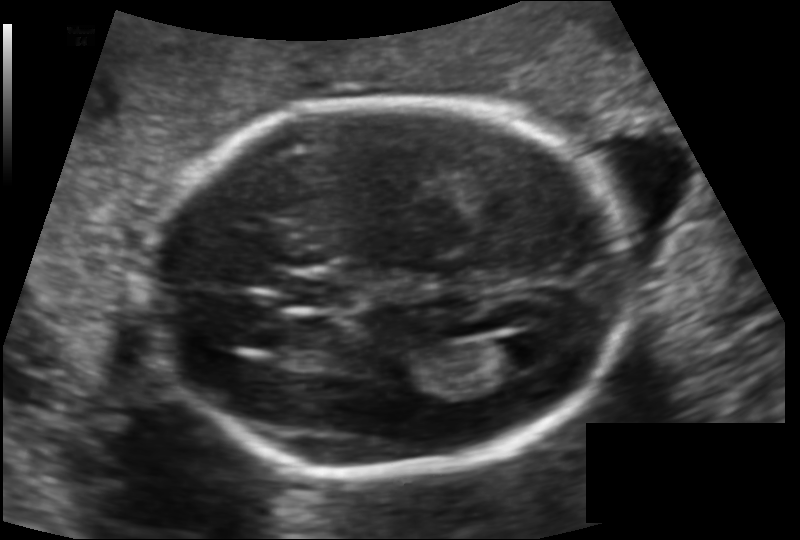
What is the fetal head circumference? Image width is 100.1 mm.

173.2 mm